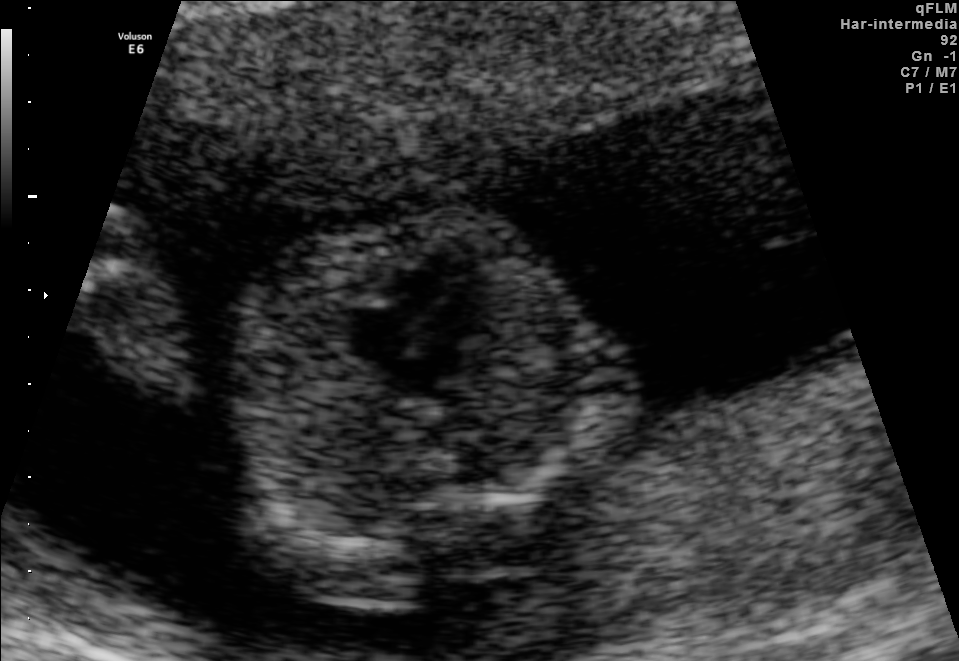
Identify the standard plane in this ultrasound image: fetal abdomen, fetal brain, fetal femur, fetal thorax, maternal cervix, or other. If it's fetal brain and one of the three standard brain planes (trans-thalamic, trans-cerebellum, trans-ventricular), name which.

Fetal thorax